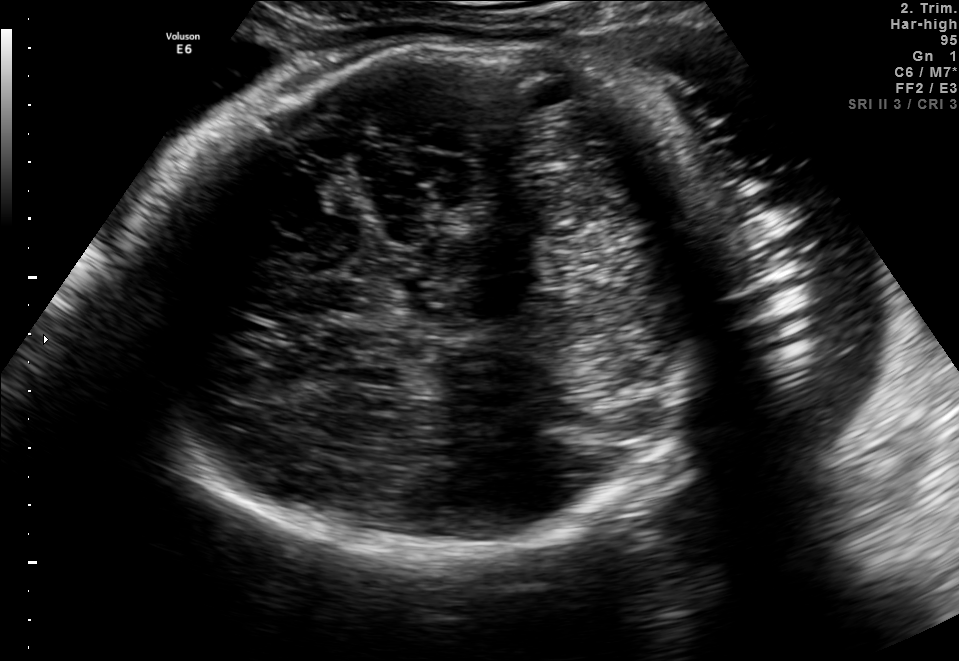
Fetal brain, trans-thalamic plane. Locate the fetal head and, if visible, the cavum septum pellucidum (CSP) and lateral ventricle (LV). Give bounding boxes as [x1,y1,x2,y2].

Head: [129,35,796,560]